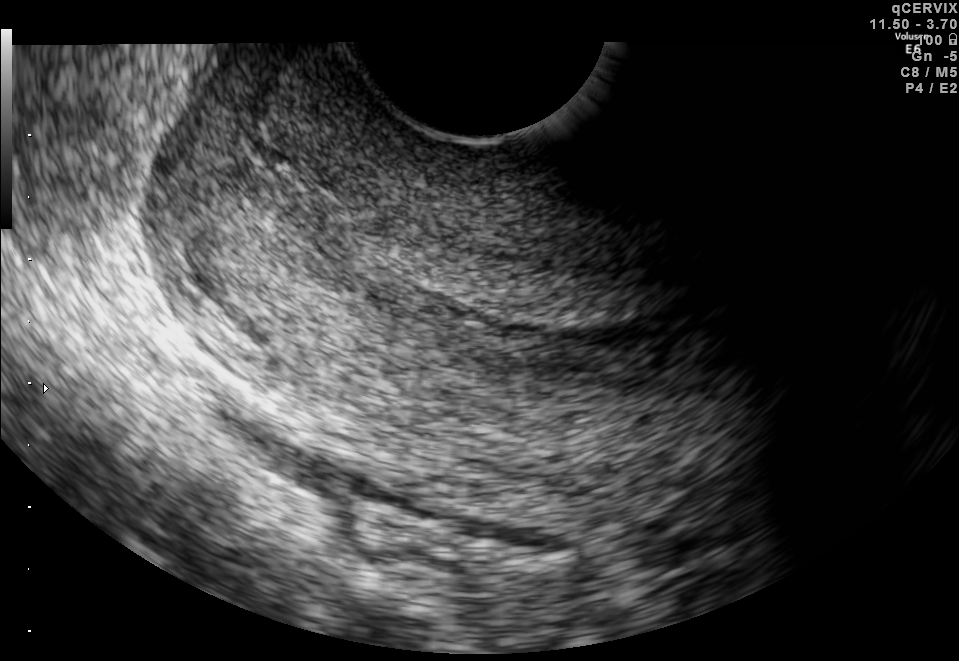
Classify this ultrasound image as one of these — fetal abdomen, fetal brain, fetal femur, fetal thorax, maternal cervix, or other. If it's fetal brain and one of the three standard brain planes (trans-thalamic, trans-cerebellum, trans-ventricular), name which.

Maternal cervix